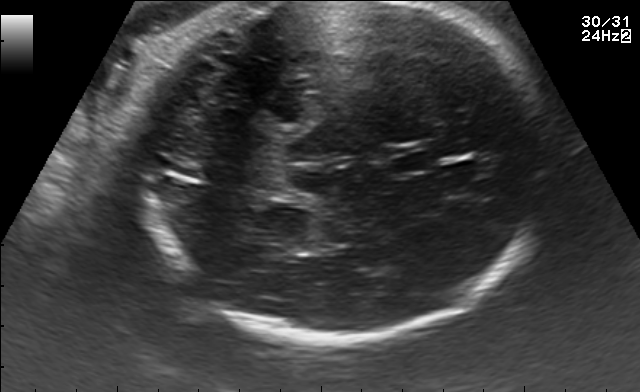
Fetal brain, trans-thalamic plane. Where is the fetal head?

Head bounding box: [131,3,557,342]